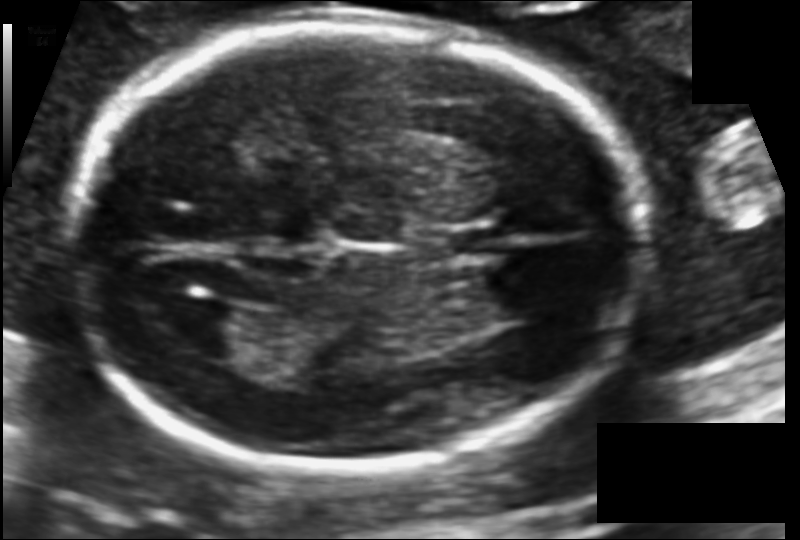
What is the fetal head circumference? Image width is 90.1 mm.

184.4 mm